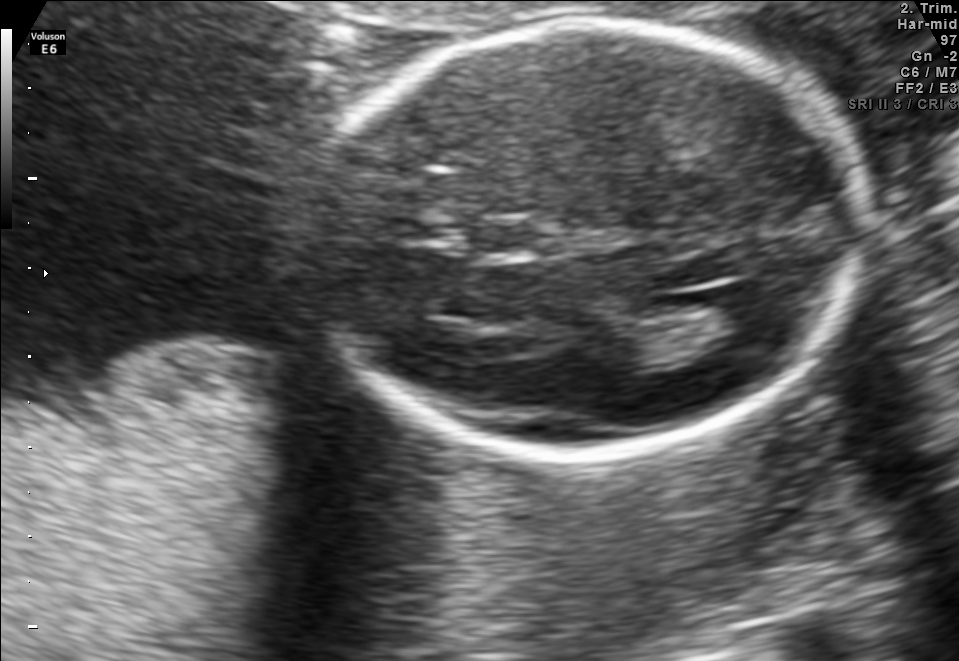
Fetal brain, trans-ventricular plane. Locate the cavum septum pellucidum.

CSP: [473,217,536,261]